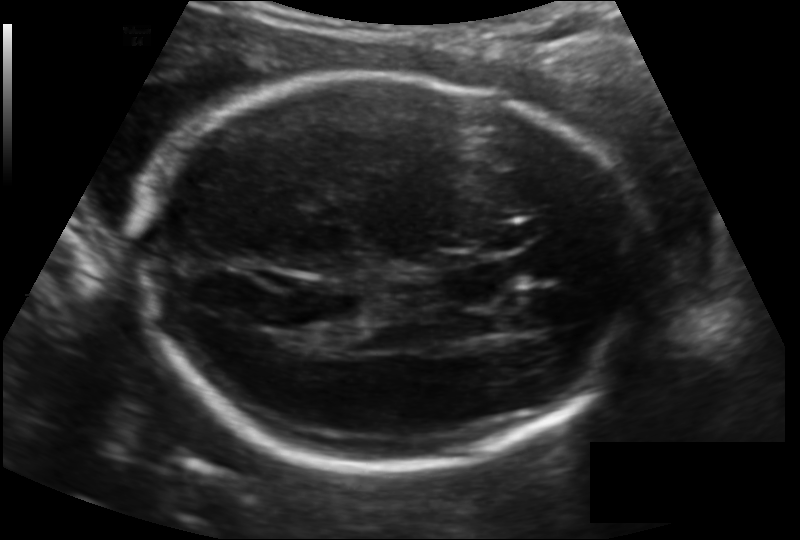
Estimate the fetal head circumference from this 2D ultrasound.

Head circumference: 215.5 mm (image width 118.2 mm).